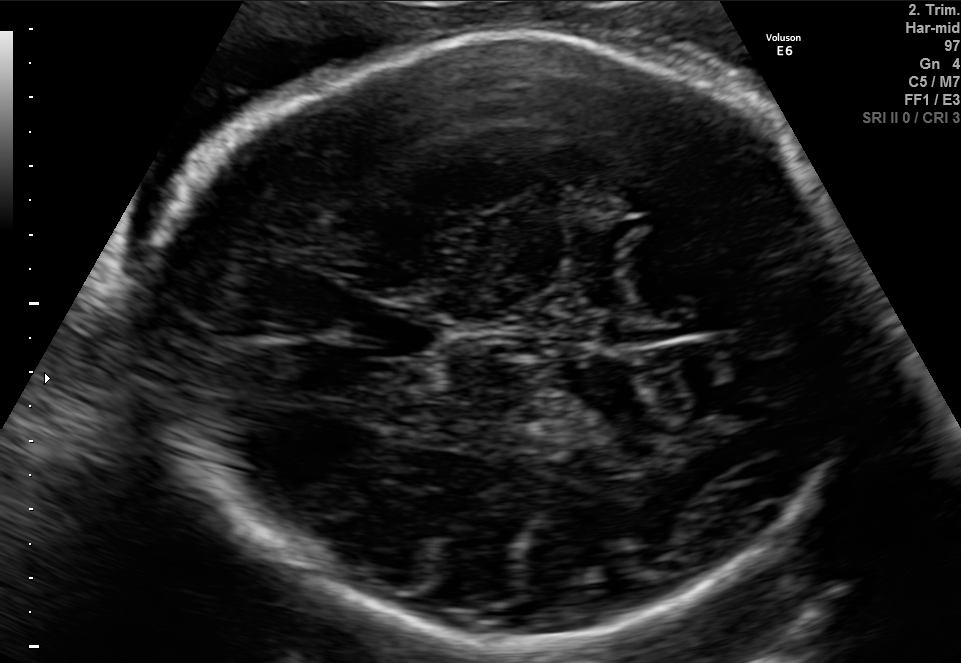
Fetal brain, trans-thalamic plane. Where is the cavum septum pellucidum?

CSP bounding box: [361,304,444,363]